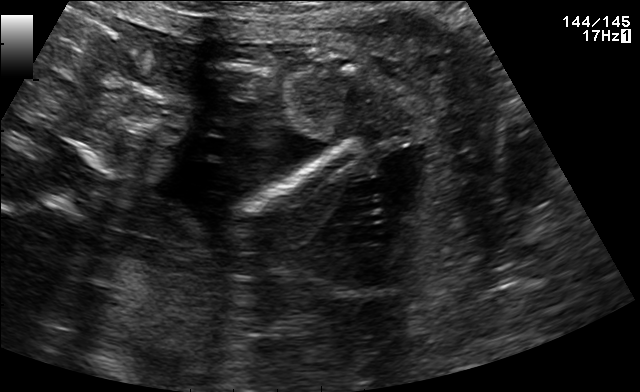
Identify the standard plane in this ultrasound image: fetal abdomen, fetal brain, fetal femur, fetal thorax, maternal cervix, or other. If it's fetal brain and one of the three standard brain planes (trans-thalamic, trans-cerebellum, trans-ventricular), name which.

Other